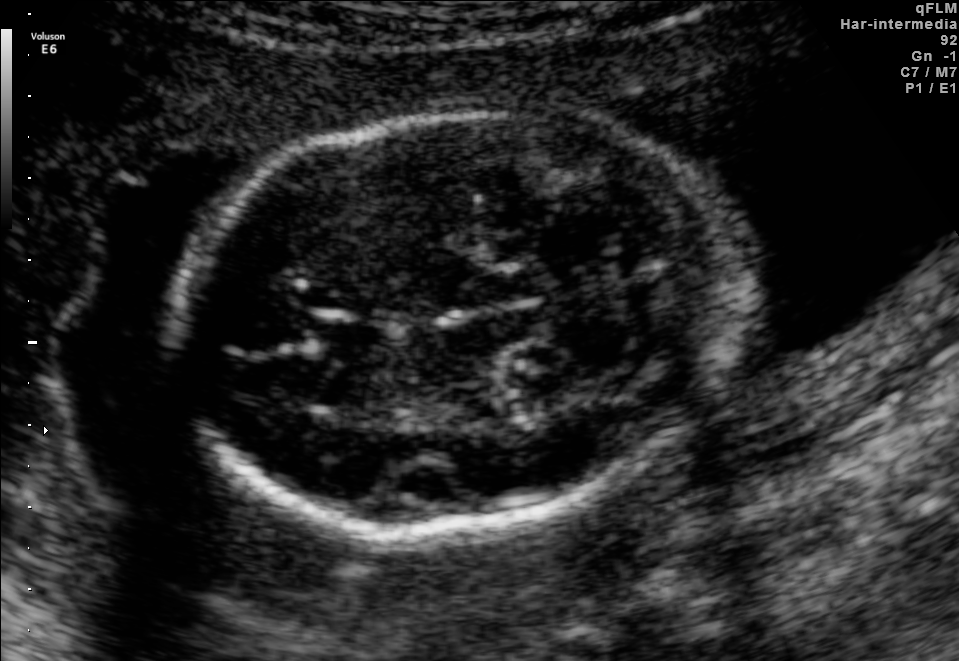
In this fetal brain, trans-cerebellum plane, give bounding boxes for the head outline, cavum septum pellucidum (CSP), and lateral ventricle (LV), where visible.

Head: [174,108,737,531]
CSP: [318,316,393,361]